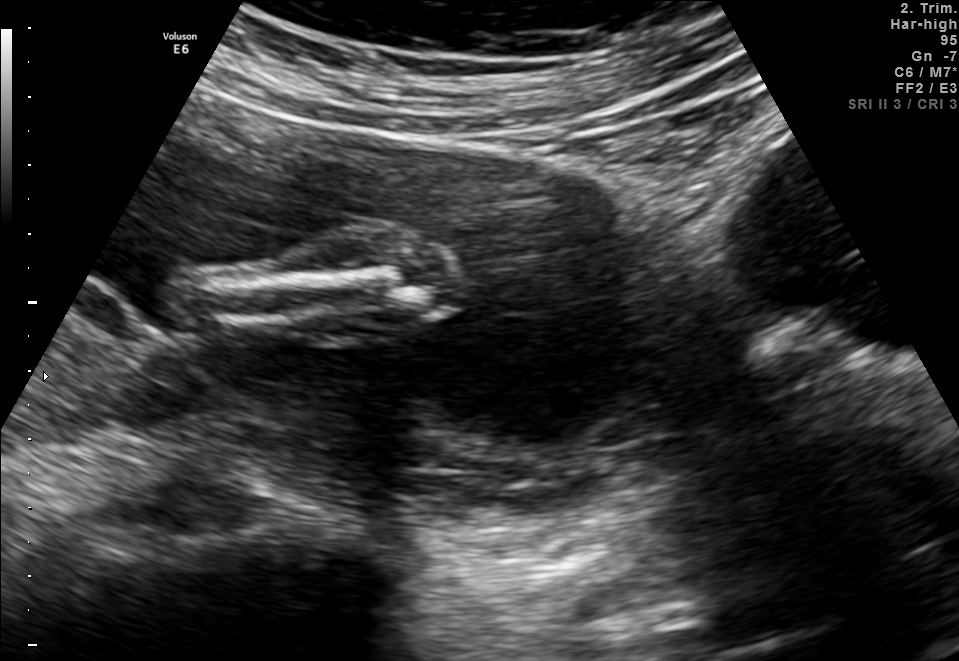
Which standard ultrasound plane is shown: fetal abdomen, fetal brain, fetal femur, fetal thorax, maternal cervix, or other? If it's fetal brain and one of the three standard brain planes (trans-thalamic, trans-cerebellum, trans-ventricular), name which.

Other